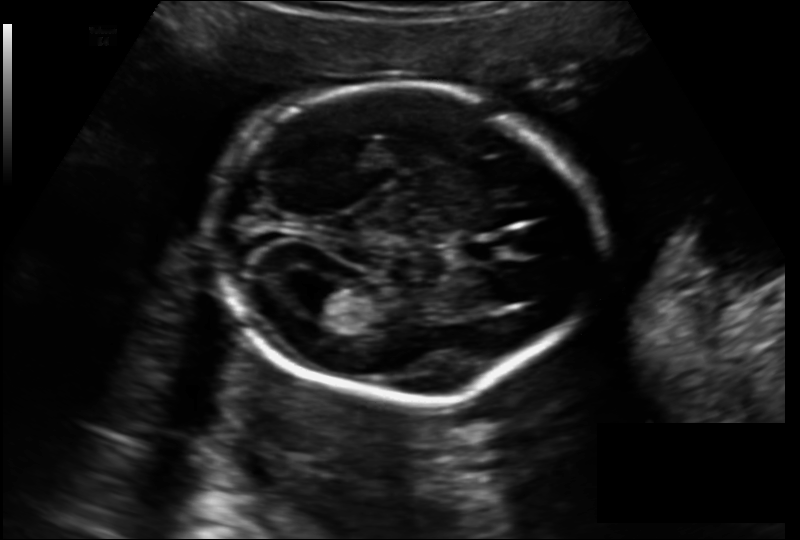
Fetal head ultrasound. Image width: 125.9 mm. Give [x1,y1,x2,y2] bounding boxes for each visible structure among: fetal head, CSP, LV.

Head: [208,87,592,403]
CSP: [461,237,505,264]
Lateral ventricle: [280,264,355,329]